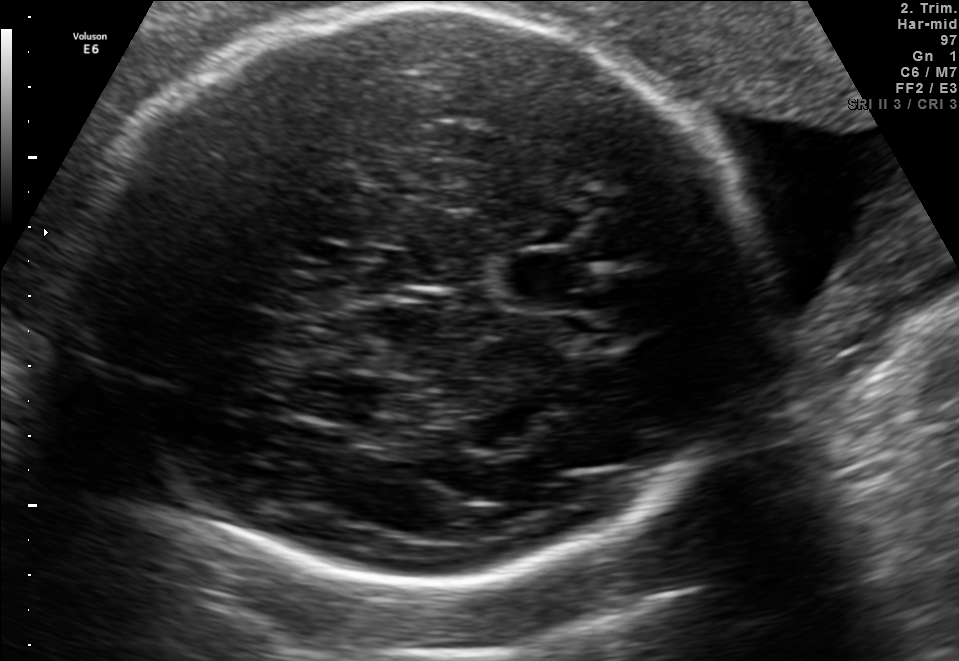
Classify this ultrasound image as one of these — fetal abdomen, fetal brain, fetal femur, fetal thorax, maternal cervix, or other. If it's fetal brain and one of the three standard brain planes (trans-thalamic, trans-cerebellum, trans-ventricular), name which.

Fetal brain (trans-thalamic plane)